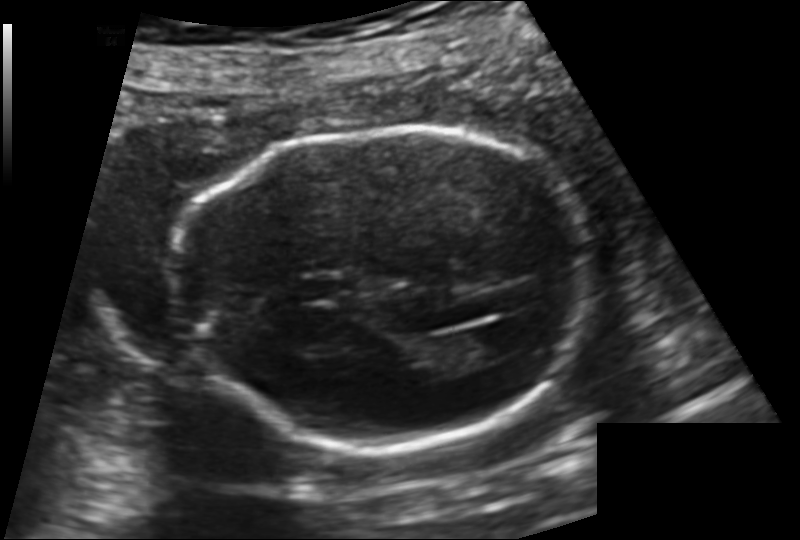
Fetal head ultrasound. Image width: 115.3 mm. Locate the lateral ventricle.

Lateral ventricle: [447,320,517,370]